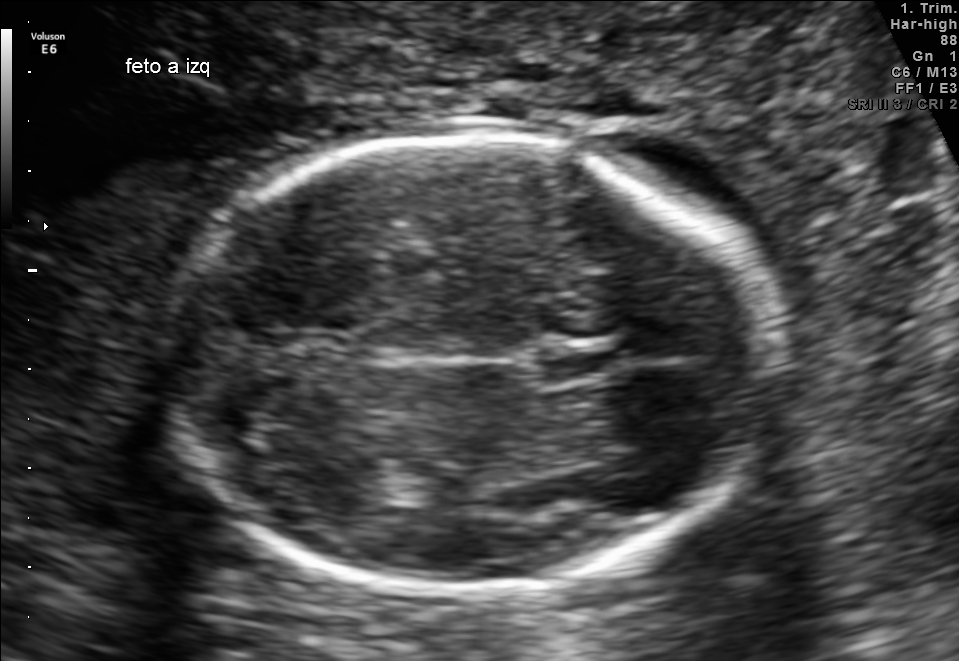
Fetal brain, trans-thalamic plane. Where is the cavum septum pellucidum?

CSP bounding box: [539,342,619,380]